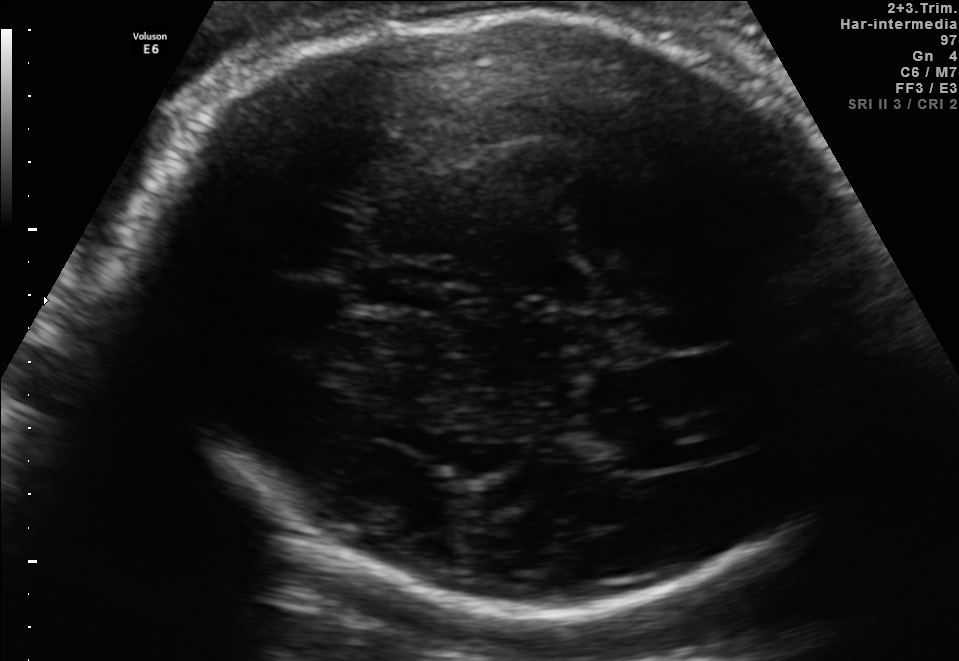
In this fetal brain, trans-thalamic plane, give the bounding box of the fetal head.

[137,10,862,615]